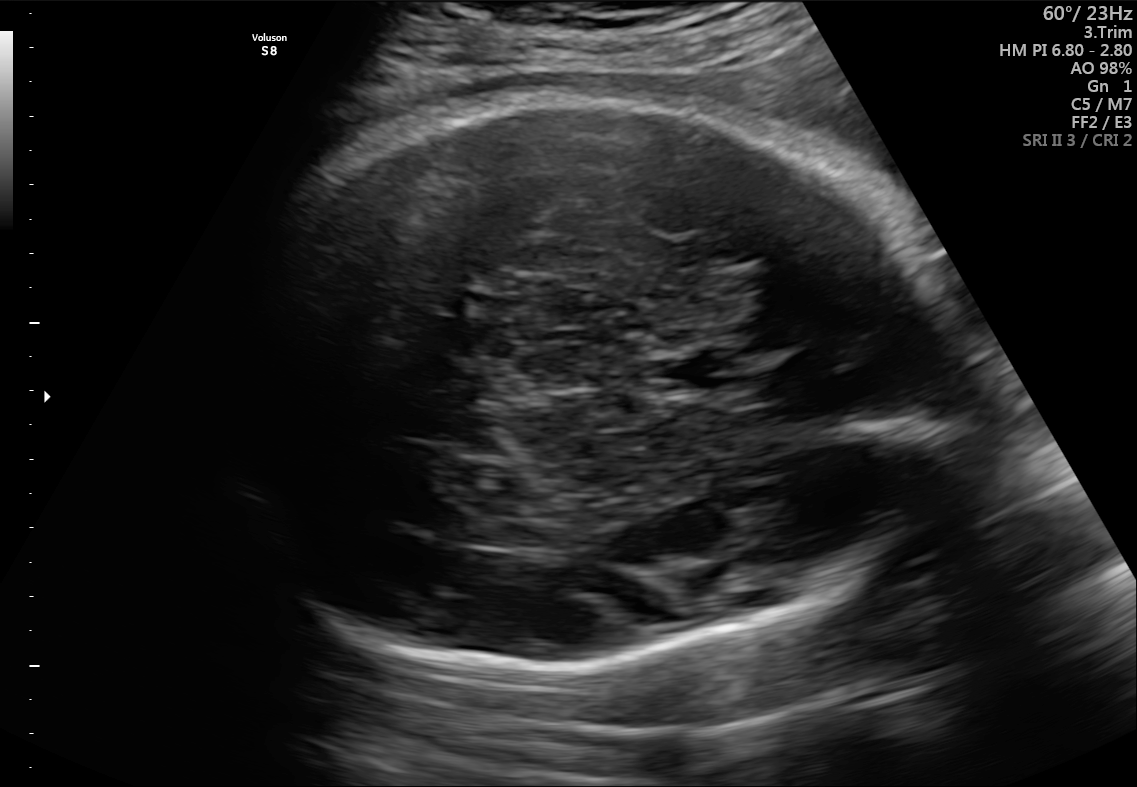
Fetal brain, trans-thalamic plane. Locate the cavum septum pellucidum.

CSP: [651,350,743,396]